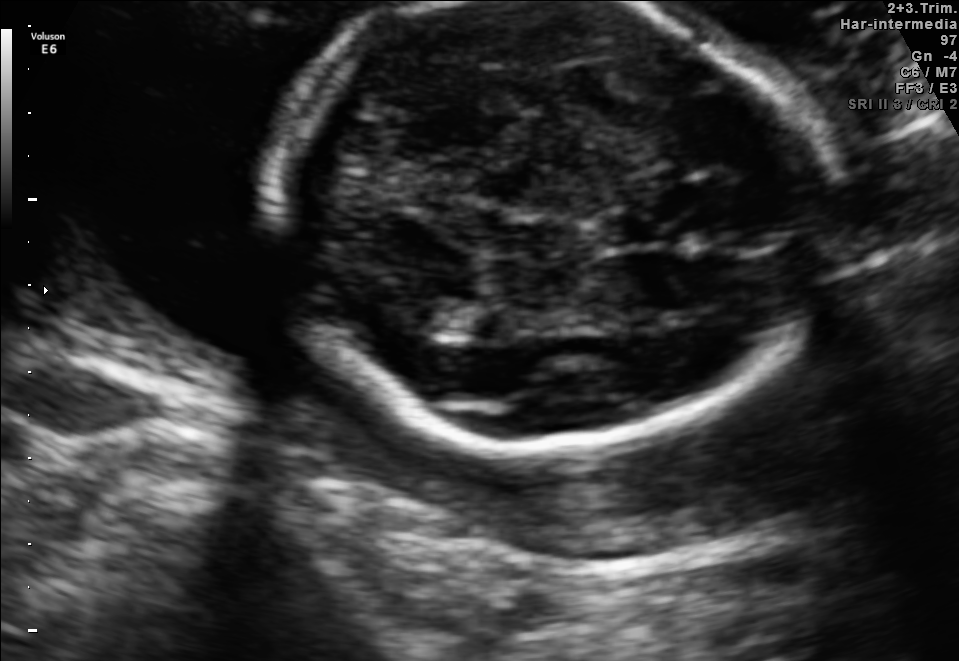
Fetal brain, trans-thalamic plane. Where is the cavum septum pellucidum?

CSP bounding box: [596,211,658,249]